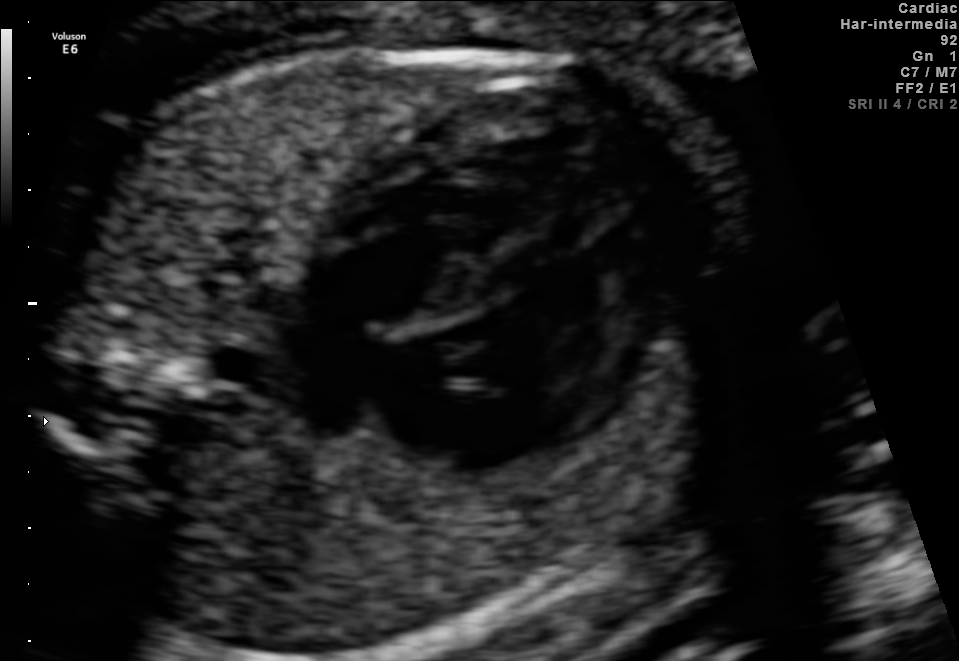
Identify the standard plane in this ultrasound image: fetal abdomen, fetal brain, fetal femur, fetal thorax, maternal cervix, or other. If it's fetal brain and one of the three standard brain planes (trans-thalamic, trans-cerebellum, trans-ventricular), name which.

Fetal thorax